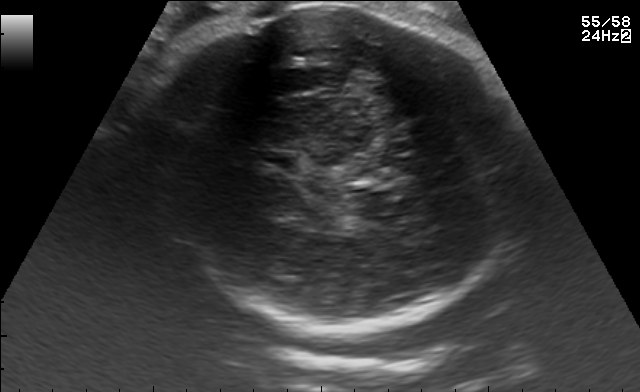
Identify the standard plane in this ultrasound image: fetal abdomen, fetal brain, fetal femur, fetal thorax, maternal cervix, or other. If it's fetal brain and one of the three standard brain planes (trans-thalamic, trans-cerebellum, trans-ventricular), name which.

Fetal brain (trans-thalamic plane)